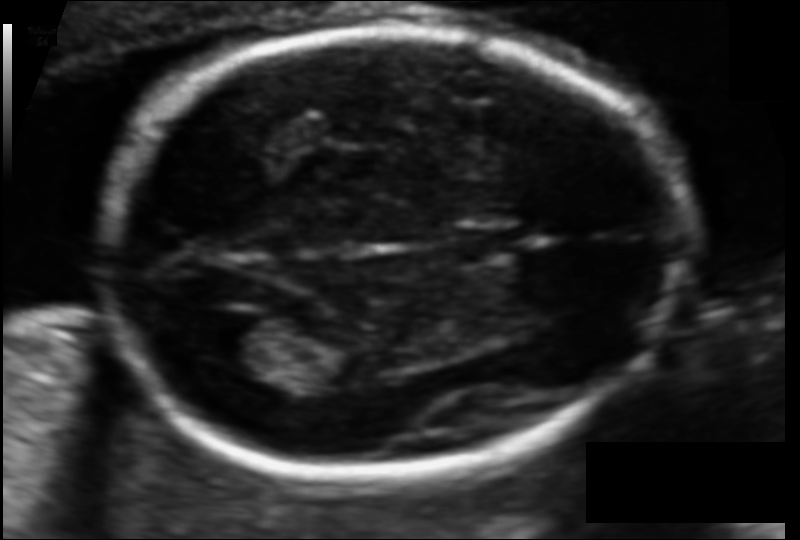
In this fetal head ultrasound, give bounding boxes for the head outline, cavum septum pellucidum (CSP), and lateral ventricle (LV), where visible. Image width: 77.8 mm.

Head: [101,29,681,479]
CSP: [458,224,520,263]
Lateral ventricle: [188,309,266,363]